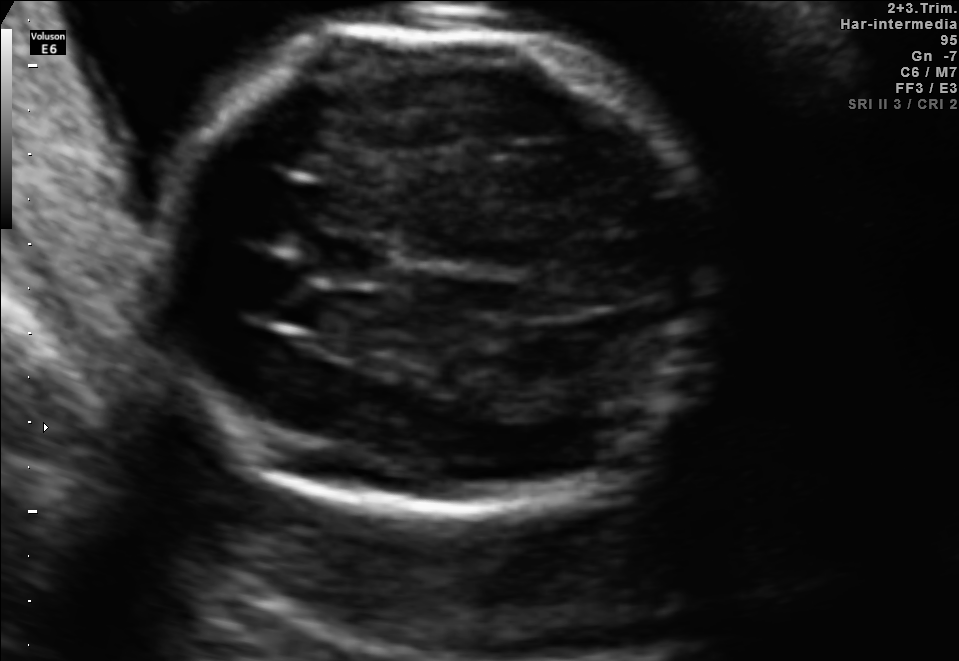
In this fetal brain, trans-thalamic plane, give bounding boxes for the head outline, cavum septum pellucidum (CSP), and lateral ventricle (LV), where visible.

Head: [143,26,710,519]
CSP: [312,235,388,282]